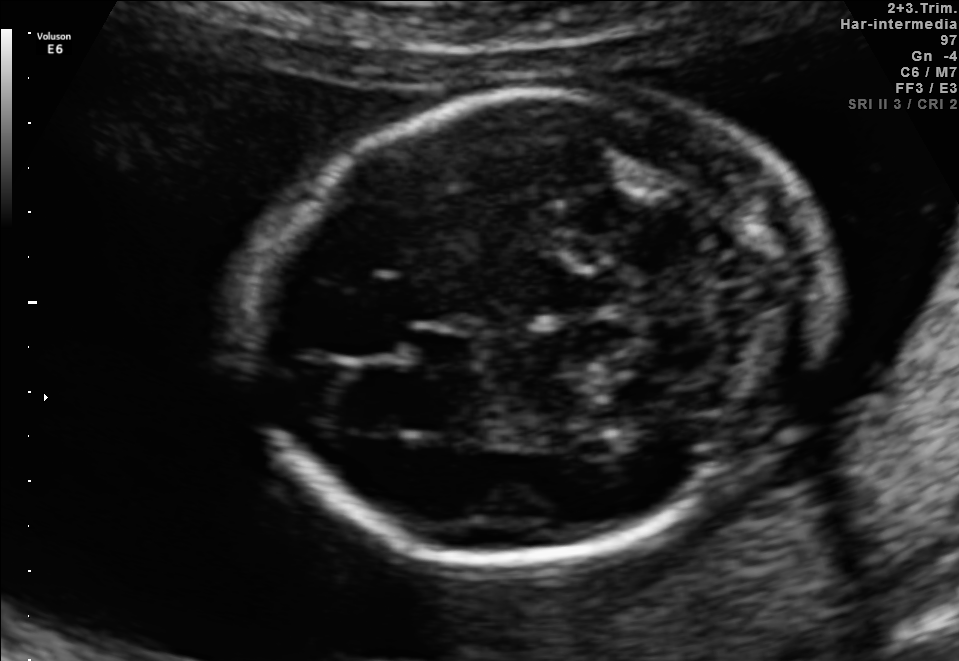
Fetal brain, trans-cerebellum plane. Where is the cavum septum pellucidum?

CSP bounding box: [410,324,478,371]